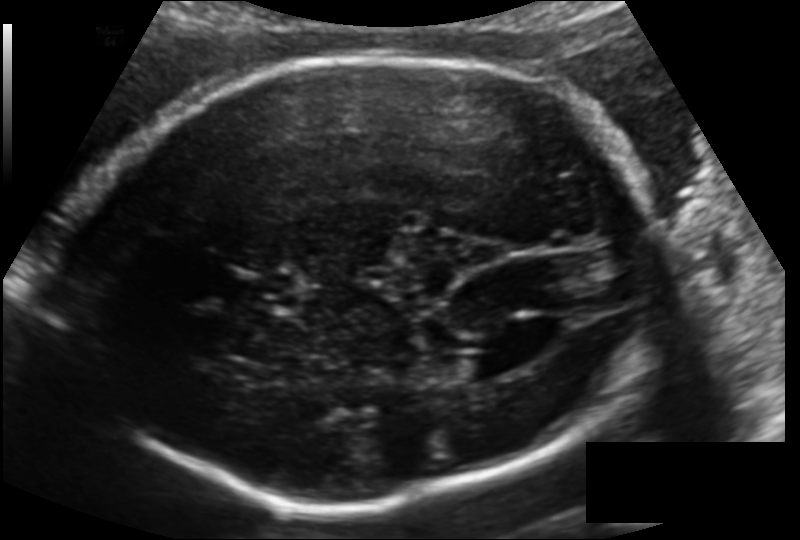
In this fetal head ultrasound, give bounding boxes for the head outline, cavum septum pellucidum (CSP), and lateral ventricle (LV), where visible. Image width: 118.6 mm.

Head: [61,57,662,507]
CSP: [229,267,303,314]
Lateral ventricle: [446,346,508,391]